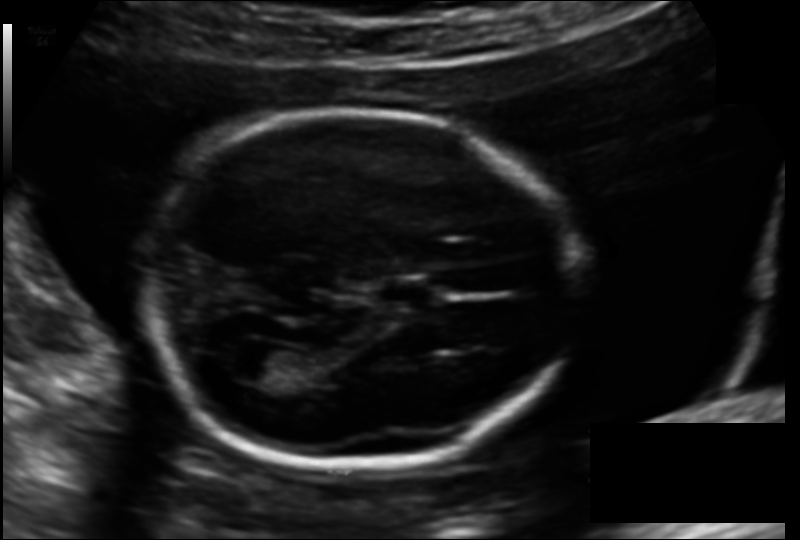
Estimate the fetal head circumference from this 2D ultrasound.

Head circumference: 179.0 mm (image width 109.9 mm).